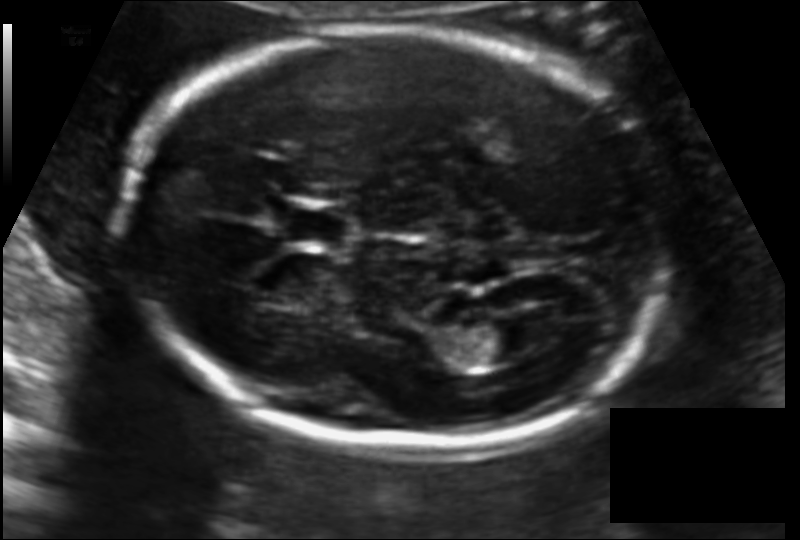
From this fetal ultrasound, estimate the head circumference (image width 95.2 mm).

Head circumference: 186.3 mm.